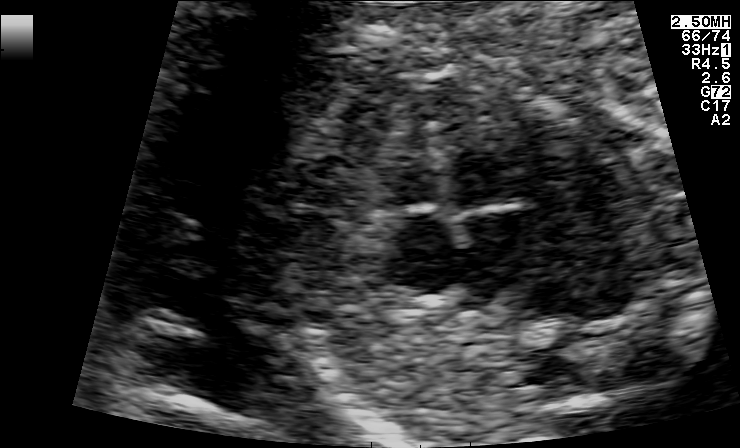
Identify the standard plane in this ultrasound image: fetal abdomen, fetal brain, fetal femur, fetal thorax, maternal cervix, or other. If it's fetal brain and one of the three standard brain planes (trans-thalamic, trans-cerebellum, trans-ventricular), name which.

Fetal thorax